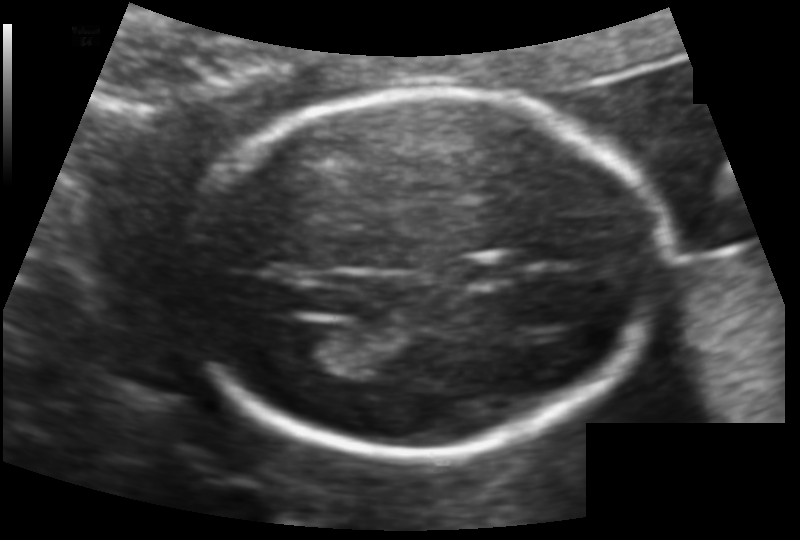
What is the fetal head circumference? Image width is 90.1 mm.

155.9 mm